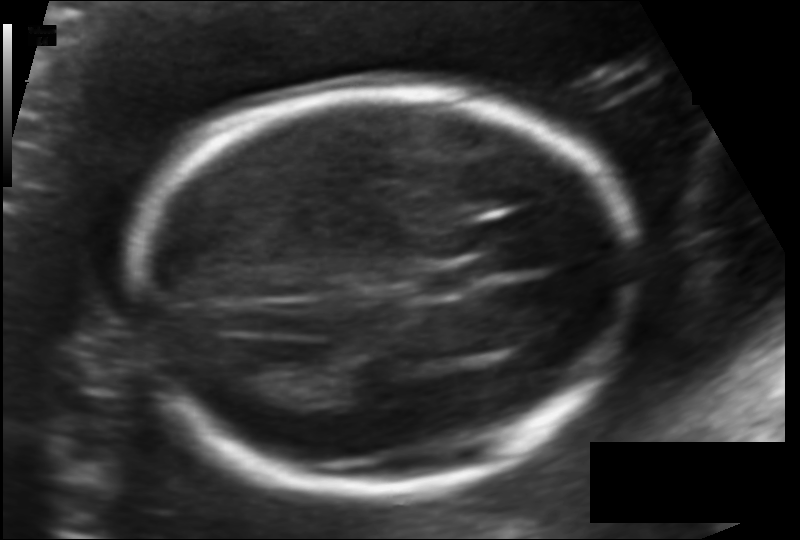
Fetal head ultrasound. Image width: 99.3 mm. Locate the lateral ventricle.

Lateral ventricle: [219,351,297,404]